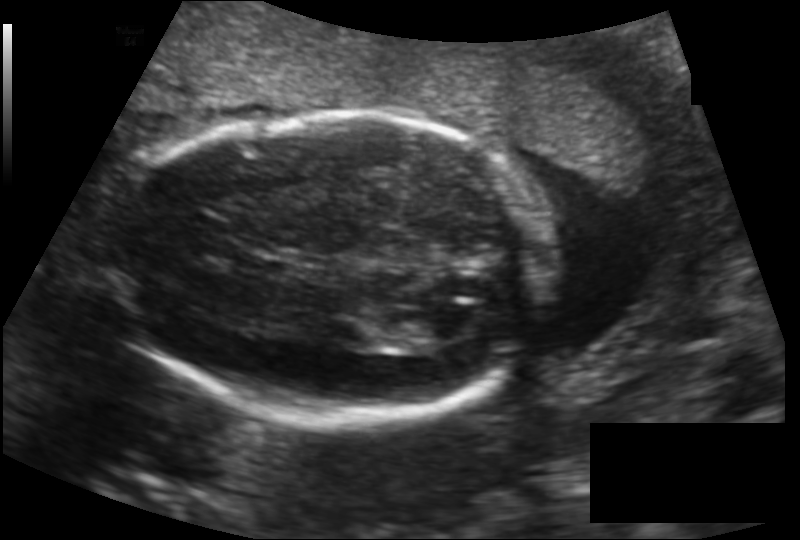
In this fetal head ultrasound, give the bounding box of the lateral ventricle. Image width: 116.6 mm.

[426,305,482,341]